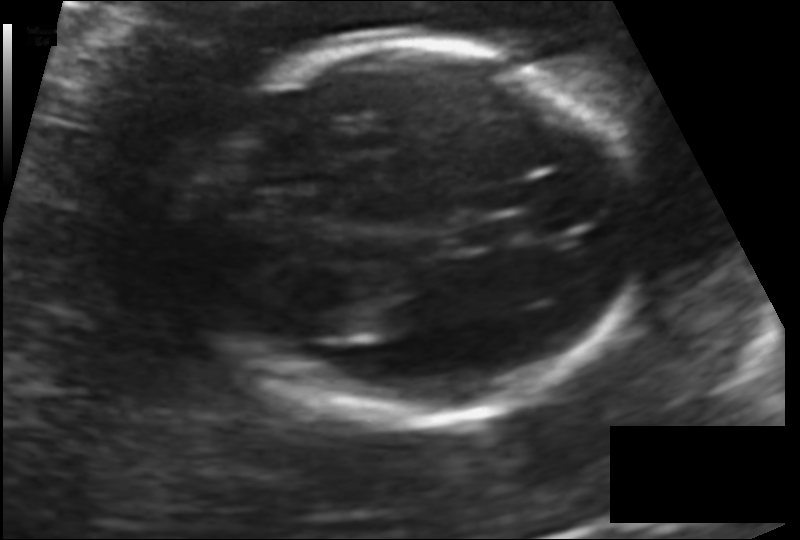
Fetal head ultrasound. Image width: 104.5 mm. Where is the fetal head?

Head bounding box: [196,38,634,423]